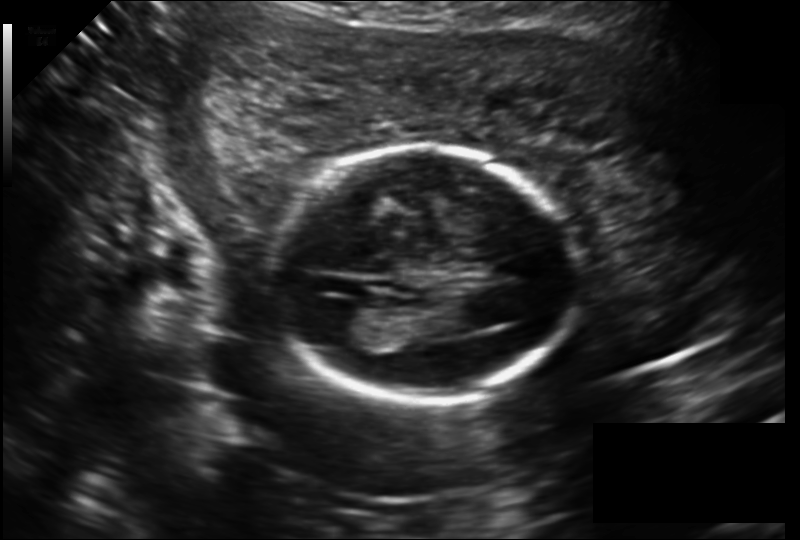
In this fetal head ultrasound, give the bounding box of the fetal head. Image width: 142.0 mm.

[269,146,574,404]